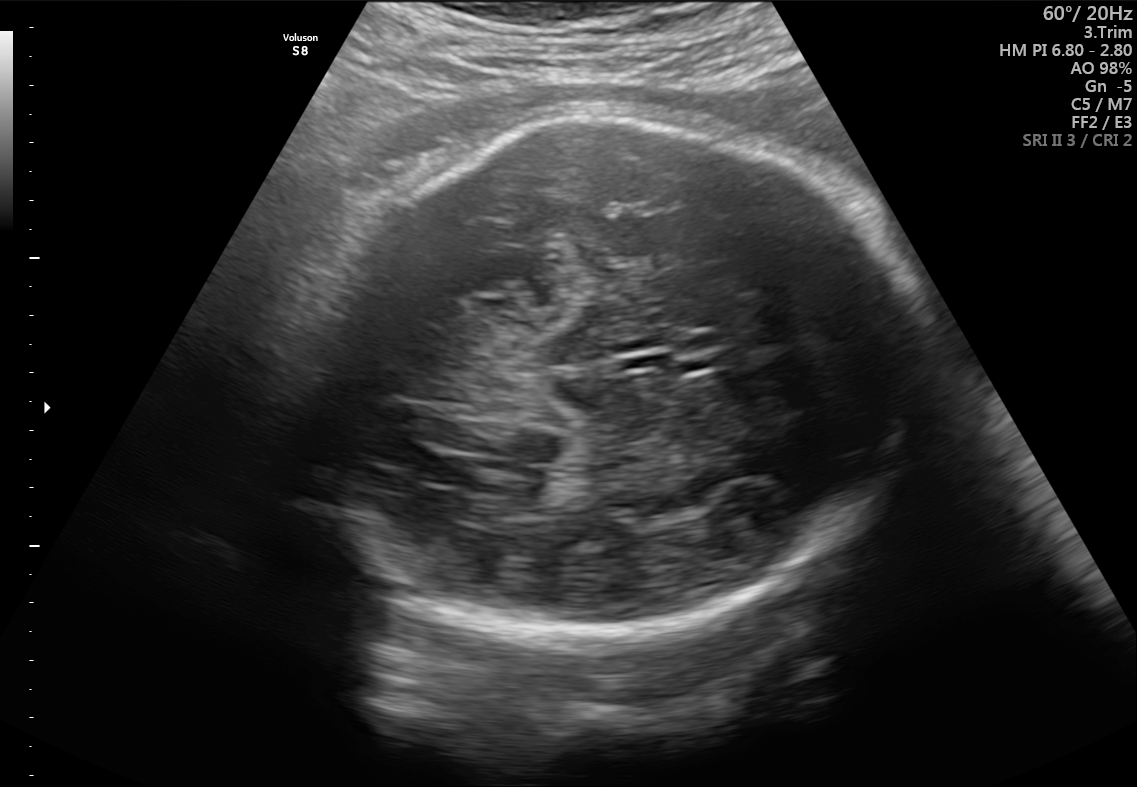
Fetal brain, trans-thalamic plane. Give [x1,y1,x2,y2] bounding boxes for each visible structure among: fetal head, CSP, LV.

Head: [292,110,931,639]